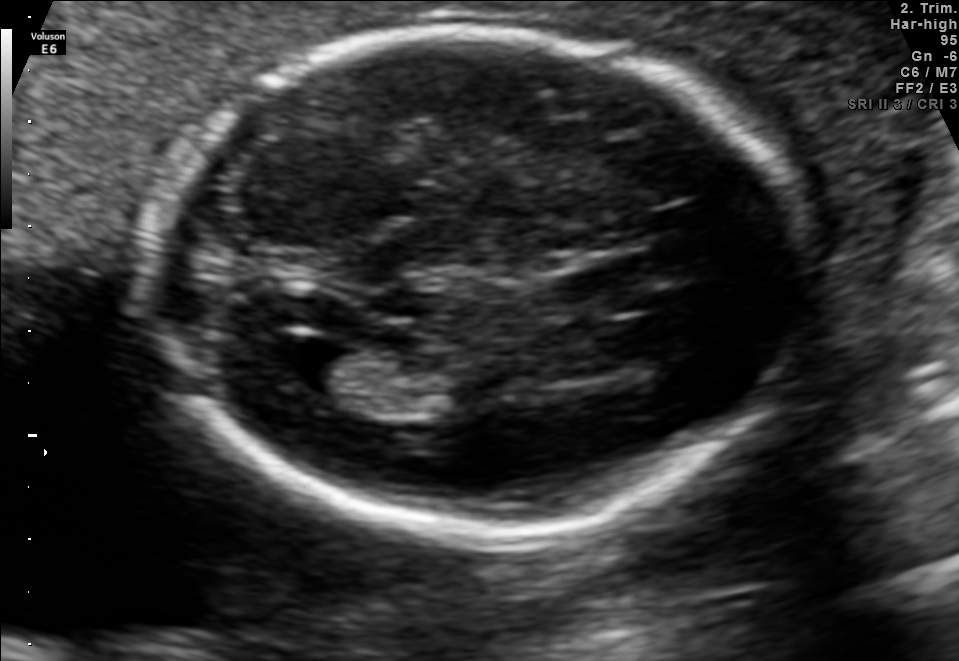
Fetal brain, trans-ventricular plane. Locate the fetal head and, if visible, the cavum septum pellucidum (CSP) and lateral ventricle (LV). Give bounding boxes as [x1,y1,x2,y2].

Head: [146,23,813,542]
CSP: [520,258,618,320]
Lateral ventricle: [249,314,361,403]